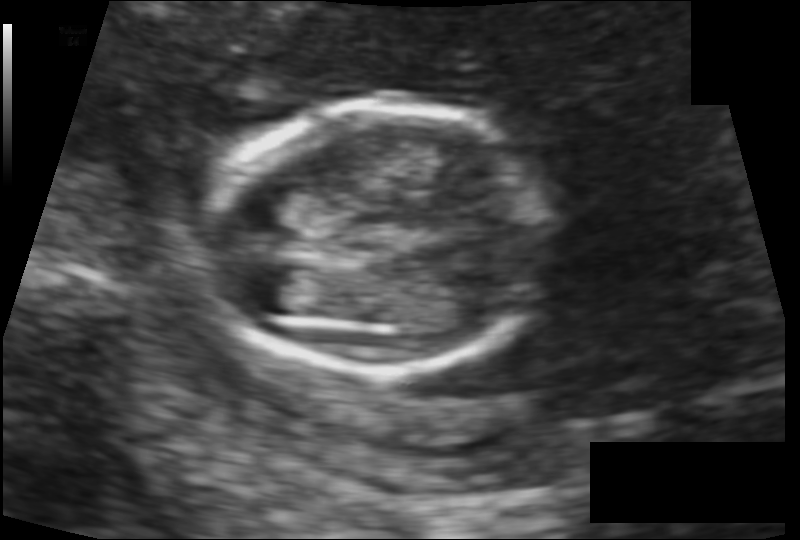
In this fetal head ultrasound, give bounding boxes for the head outline, cavum septum pellucidum (CSP), and lateral ventricle (LV), where visible. Image width: 88.5 mm.

Head: [203,106,547,373]